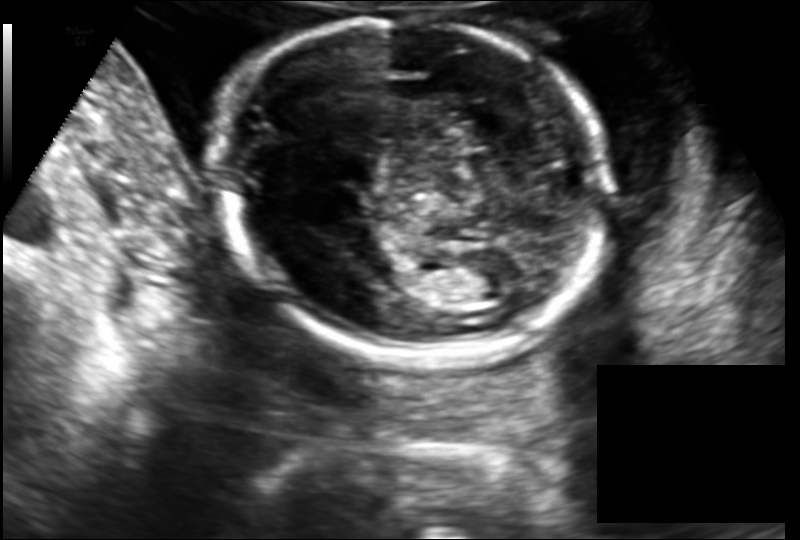
Fetal head ultrasound. Image width: 119.1 mm. Locate the fetal head and, if visible, the cavum septum pellucidum (CSP) and lateral ventricle (LV). Give bounding boxes as [x1,y1,x2,y2].

Head: [214,20,607,361]